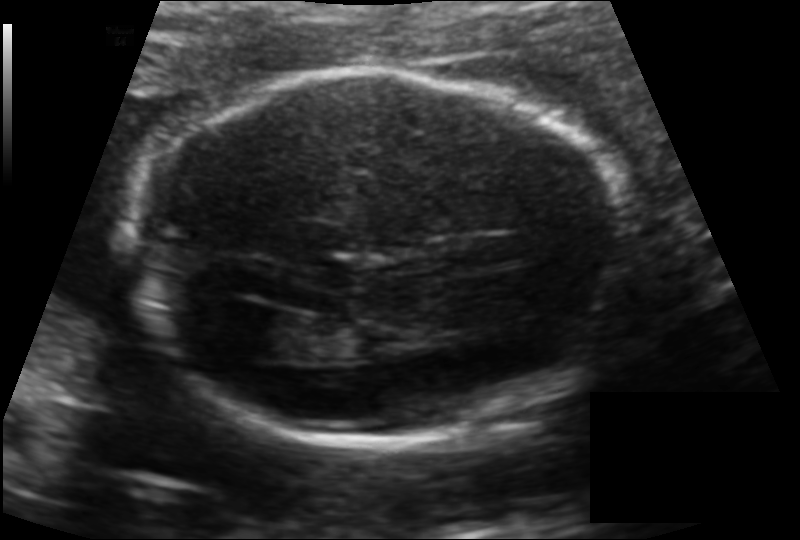
Estimate the fetal head circumference from this 2D ultrasound.

Head circumference: 189.3 mm (image width 107.1 mm).